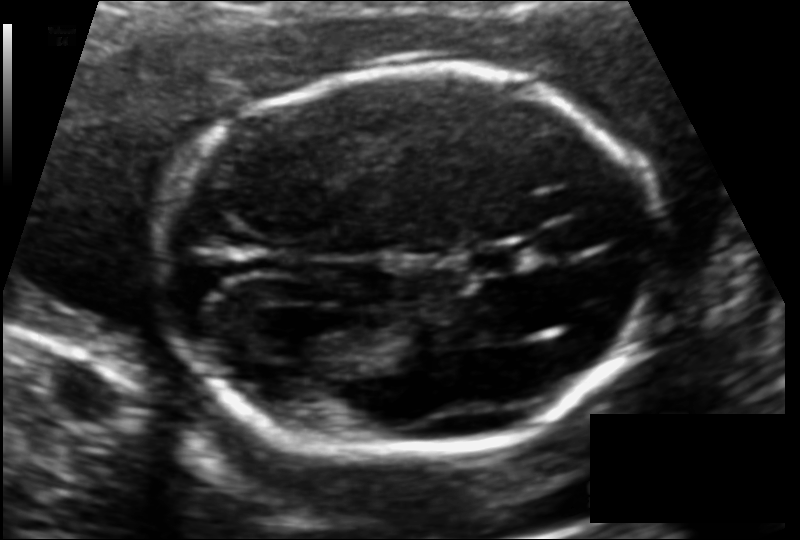
Fetal head ultrasound. Image width: 93.1 mm. Locate the lateral ventricle.

Lateral ventricle: [273,308,348,360]